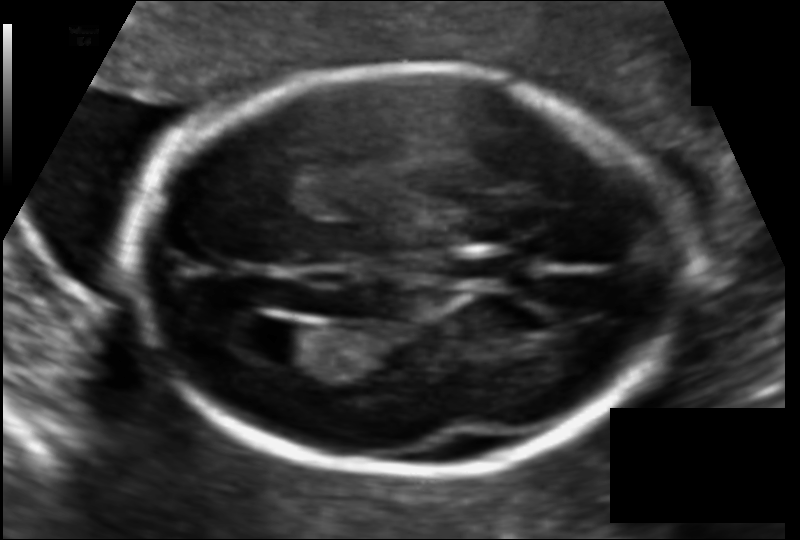
Fetal head ultrasound. Image width: 89.2 mm. Locate the lateral ventricle.

Lateral ventricle: [248,316,323,371]